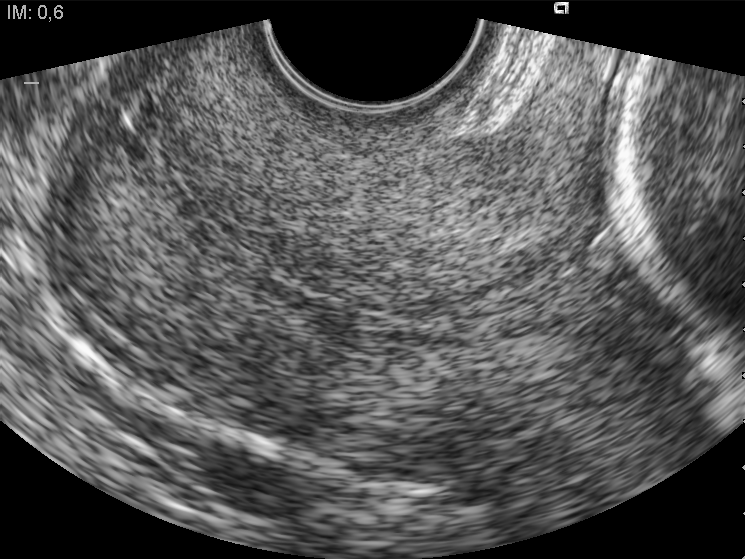
This is a 2D ultrasound frame. Does it show fetal abdomen, fetal brain, fetal femur, fetal thorax, maternal cervix, or other? If it's fetal brain and one of the three standard brain planes (trans-thalamic, trans-cerebellum, trans-ventricular), name which.

Maternal cervix